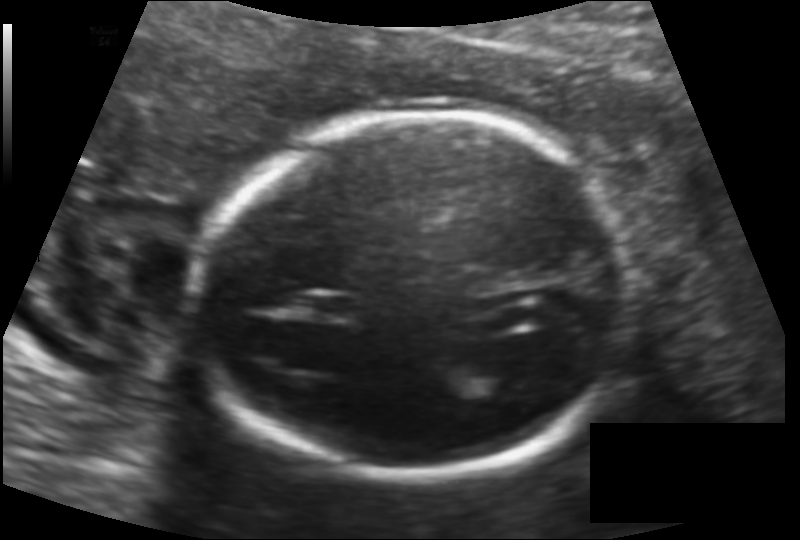
Measure the fetal head circumference shown in this ultrasound image. Image width: 104.4 mm.

Head circumference: 169.5 mm.